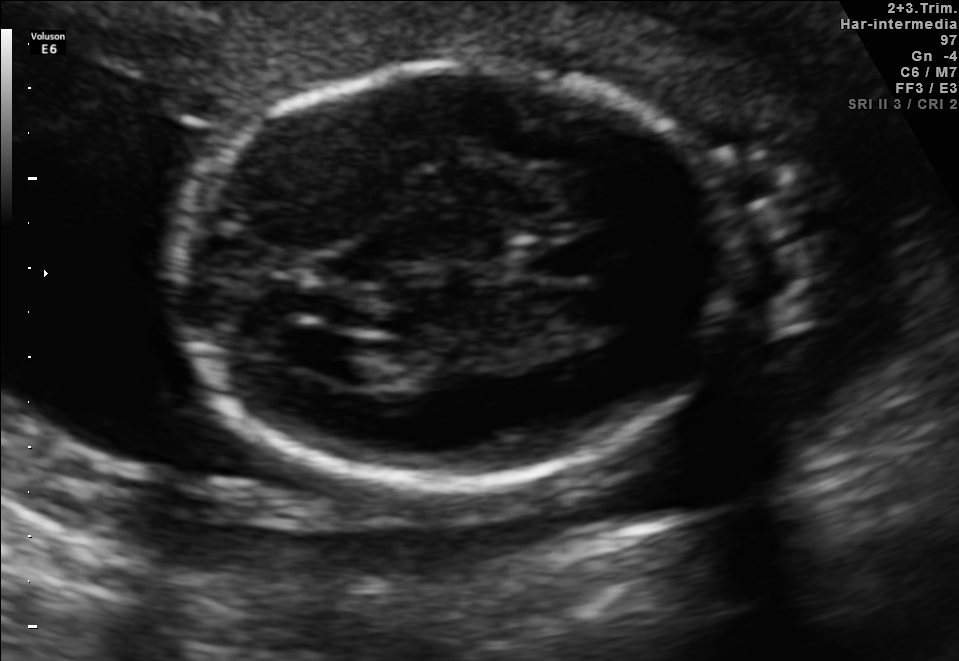
Fetal brain, trans-ventricular plane. Locate the lateral ventricle.

Lateral ventricle: [266,316,370,387]